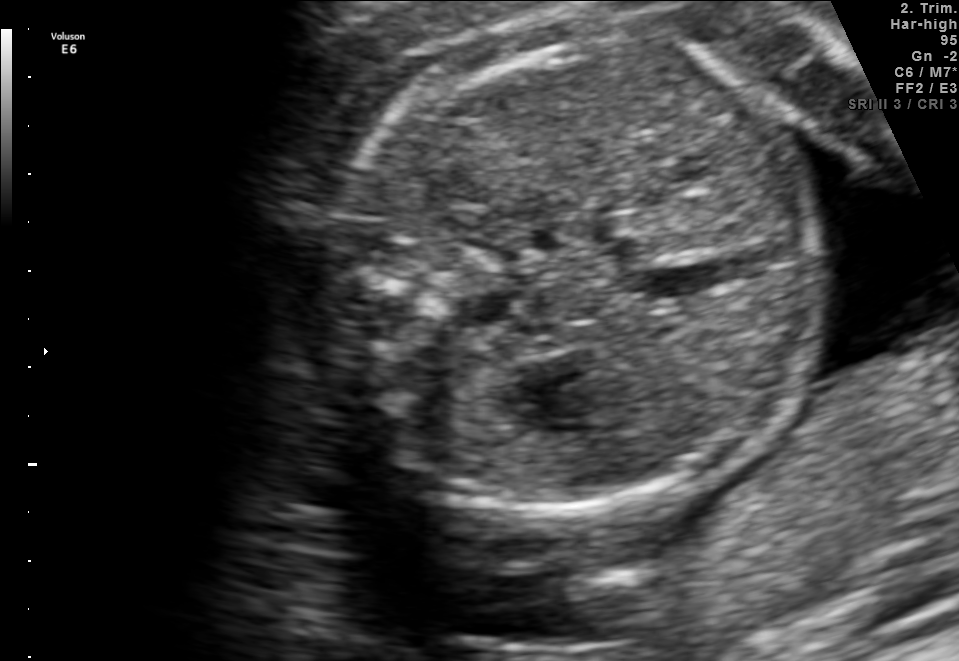
This is a 2D ultrasound frame. Does it show fetal abdomen, fetal brain, fetal femur, fetal thorax, maternal cervix, or other? If it's fetal brain and one of the three standard brain planes (trans-thalamic, trans-cerebellum, trans-ventricular), name which.

Fetal abdomen